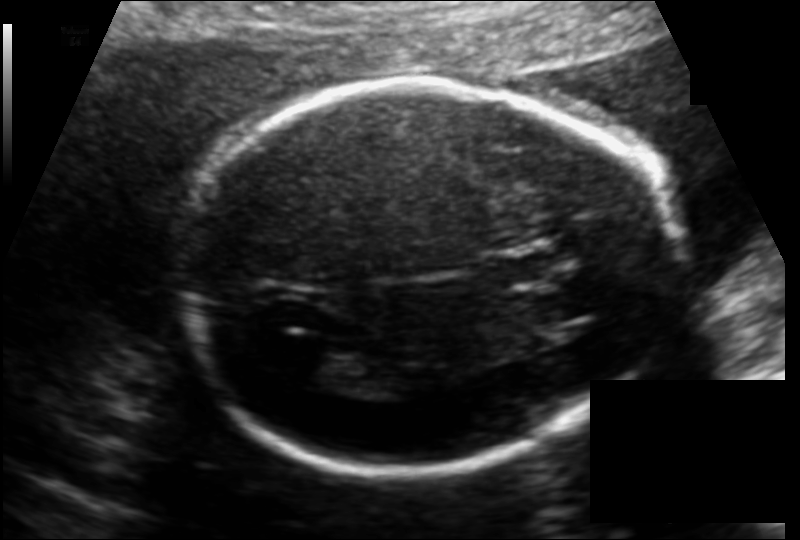
Fetal head ultrasound. Image width: 104.3 mm. Where is the fetal head?

Head bounding box: [176,78,674,479]